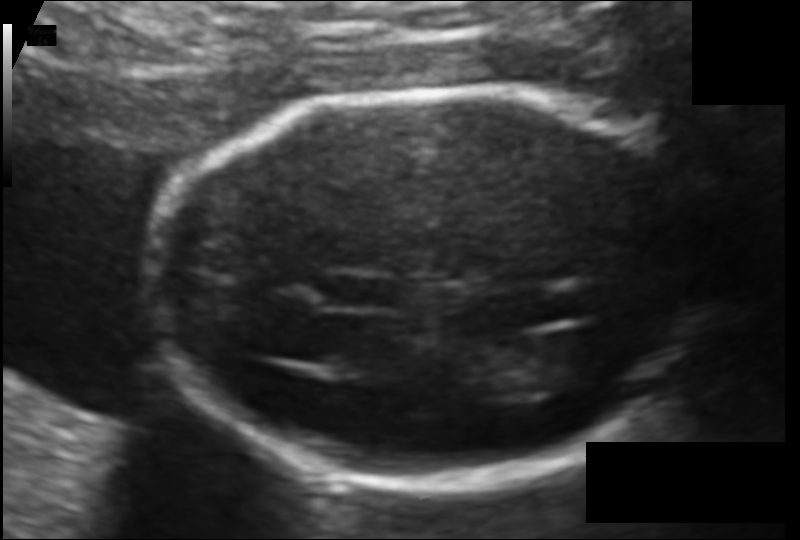
Measure the fetal head circumference shown in this ultrasound image. Image width: 82.4 mm.

Head circumference: 156.8 mm.